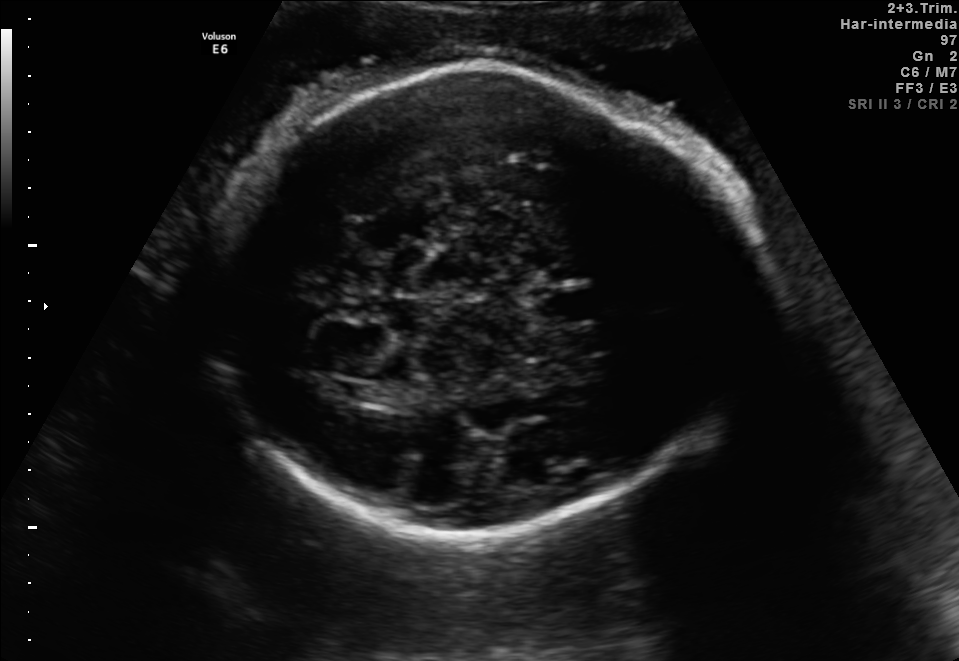
Fetal brain, trans-thalamic plane. Where is the cavum septum pellucidum?

CSP bounding box: [532,284,604,326]